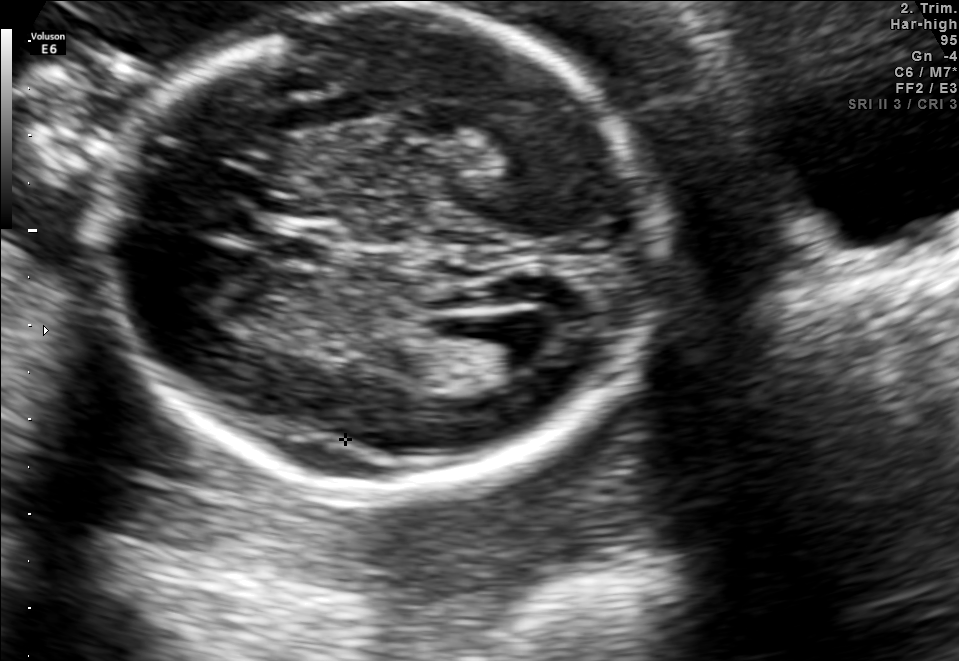
Fetal brain, trans-ventricular plane. Where is the cavum septum pellucidum?

CSP bounding box: [276,232,332,267]